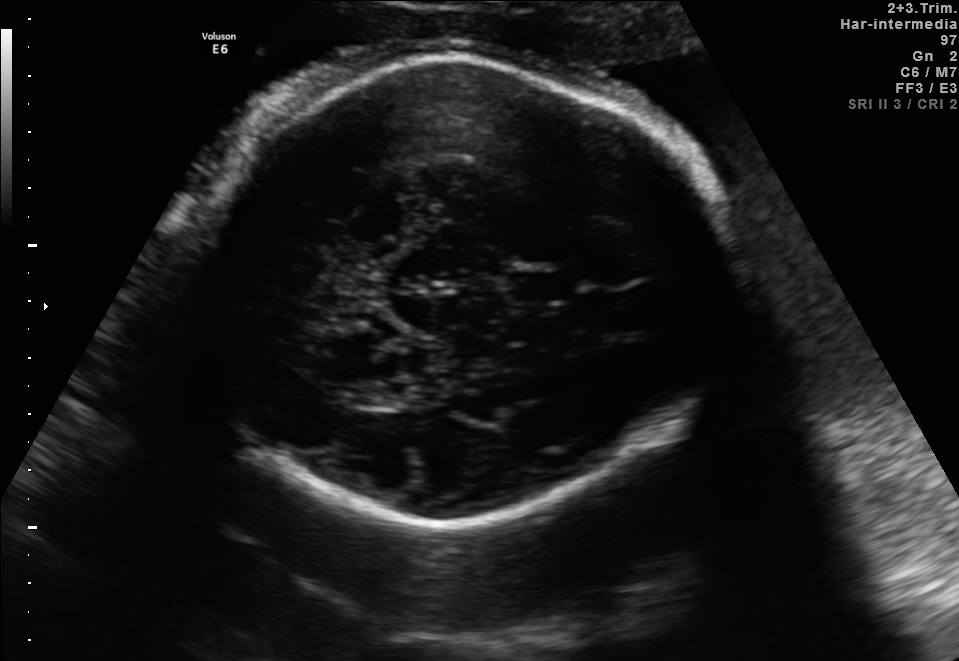
Fetal brain, trans-thalamic plane. Where is the lateral ventricle?

Lateral ventricle bounding box: [350,383,408,409]